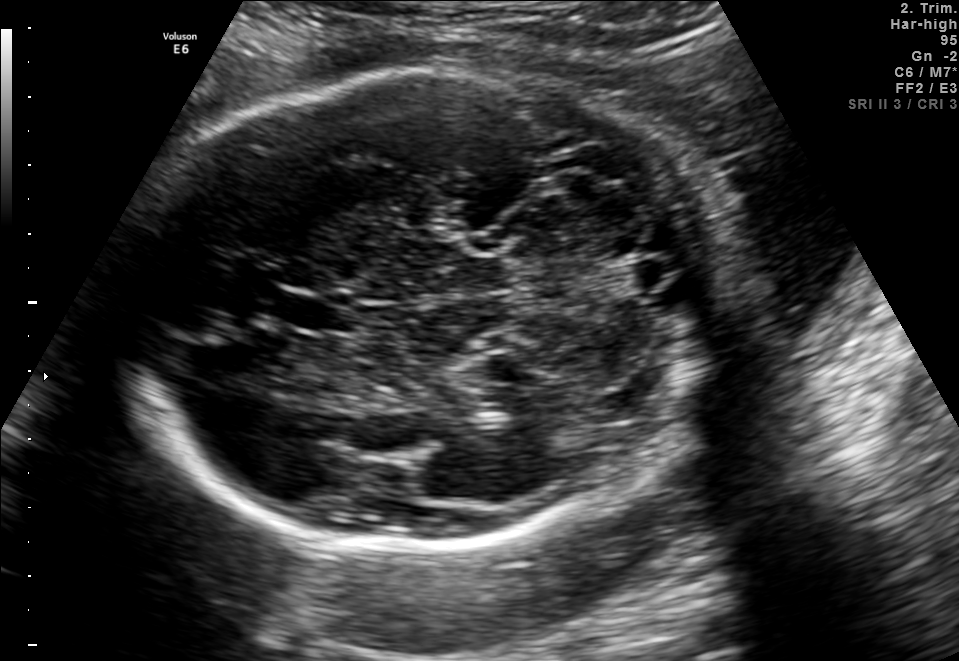
Fetal brain, trans-cerebellum plane. Locate the cavum septum pellucidum.

CSP: [269,283,353,342]